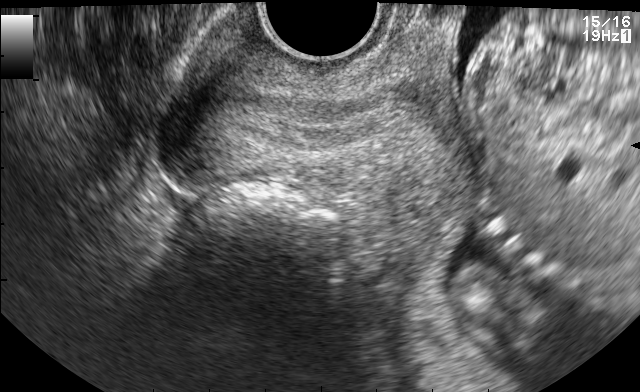
Classify this ultrasound image as one of these — fetal abdomen, fetal brain, fetal femur, fetal thorax, maternal cervix, or other. If it's fetal brain and one of the three standard brain planes (trans-thalamic, trans-cerebellum, trans-ventricular), name which.

Maternal cervix